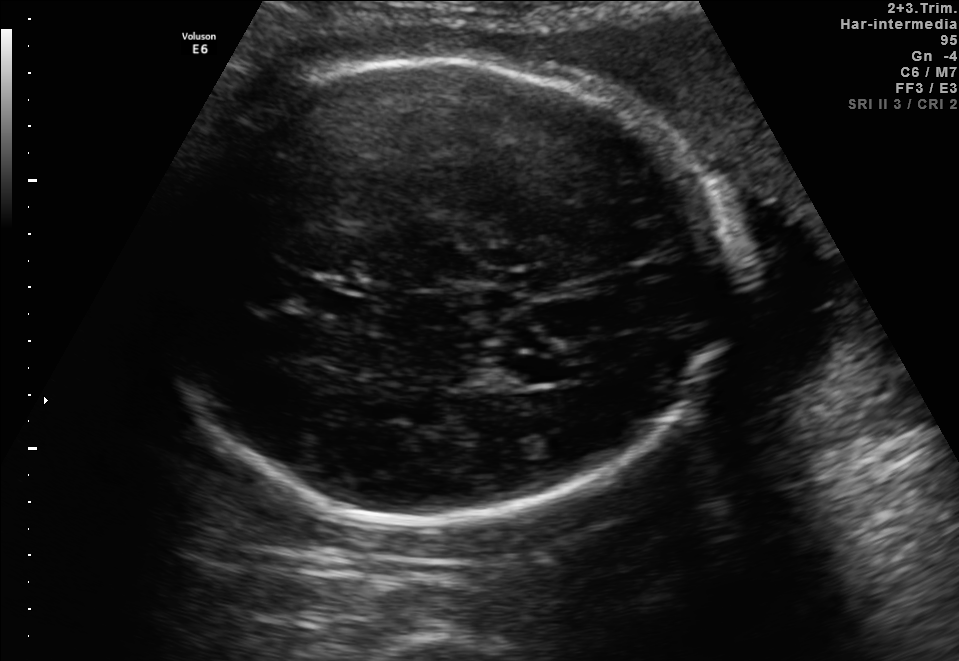
This is a 2D ultrasound frame. Does it show fetal abdomen, fetal brain, fetal femur, fetal thorax, maternal cervix, or other? If it's fetal brain and one of the three standard brain planes (trans-thalamic, trans-cerebellum, trans-ventricular), name which.

Fetal brain (trans-thalamic plane)